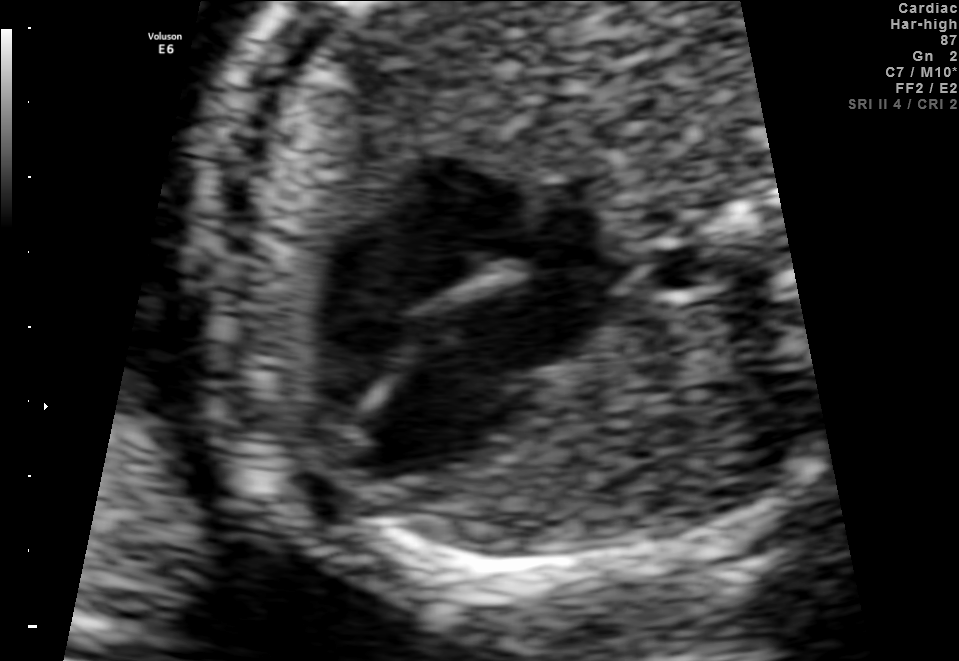
Identify the standard plane in this ultrasound image: fetal abdomen, fetal brain, fetal femur, fetal thorax, maternal cervix, or other. If it's fetal brain and one of the three standard brain planes (trans-thalamic, trans-cerebellum, trans-ventricular), name which.

Fetal thorax